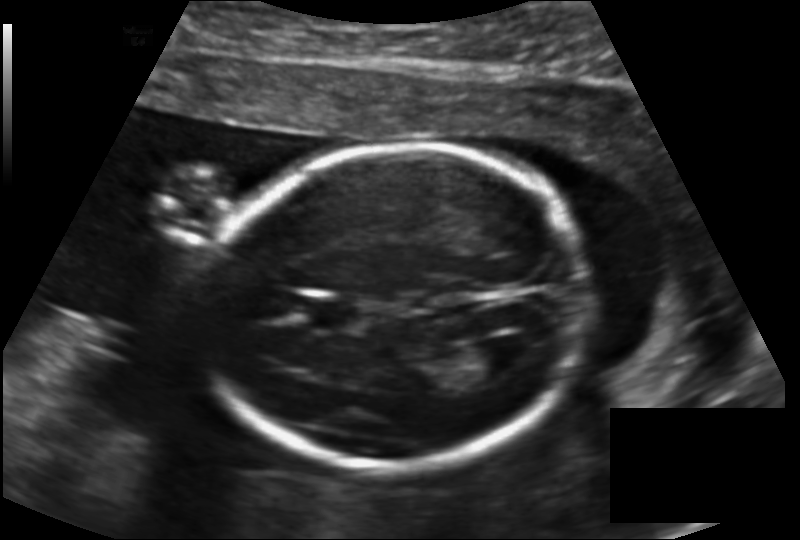
Fetal head ultrasound. Image width: 117.6 mm. Where is the cavum septum pellucidum?

CSP bounding box: [308,298,360,329]